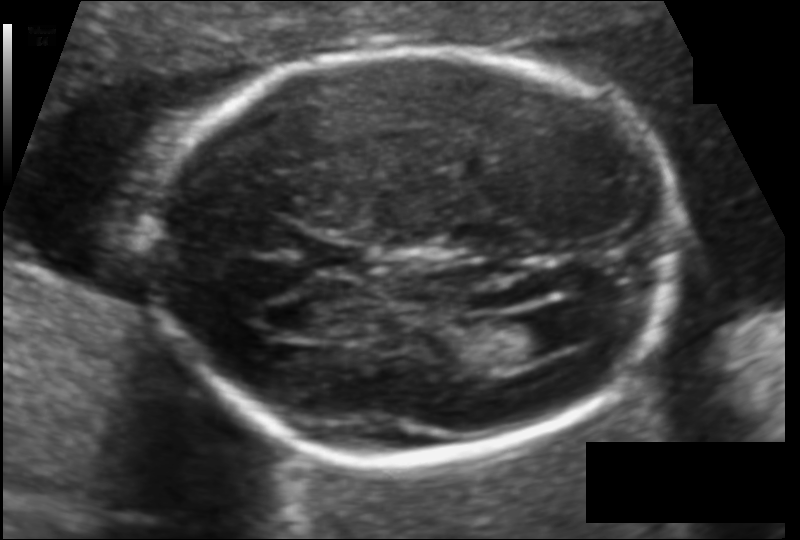
Fetal head ultrasound. Image width: 89.1 mm. Where is the fetal head?

Head bounding box: [152,48,677,462]